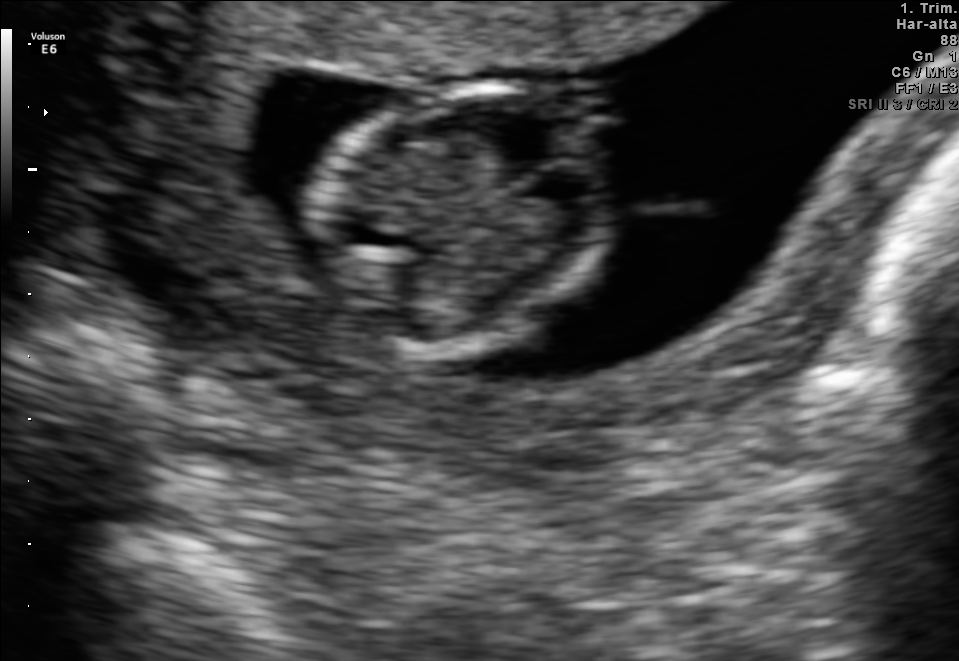
Fetal brain, trans-thalamic plane. Locate the fetal head and, if visible, the cavum septum pellucidum (CSP) and lateral ventricle (LV). Give bounding boxes as [x1,y1,x2,y2].

Head: [302,87,615,348]